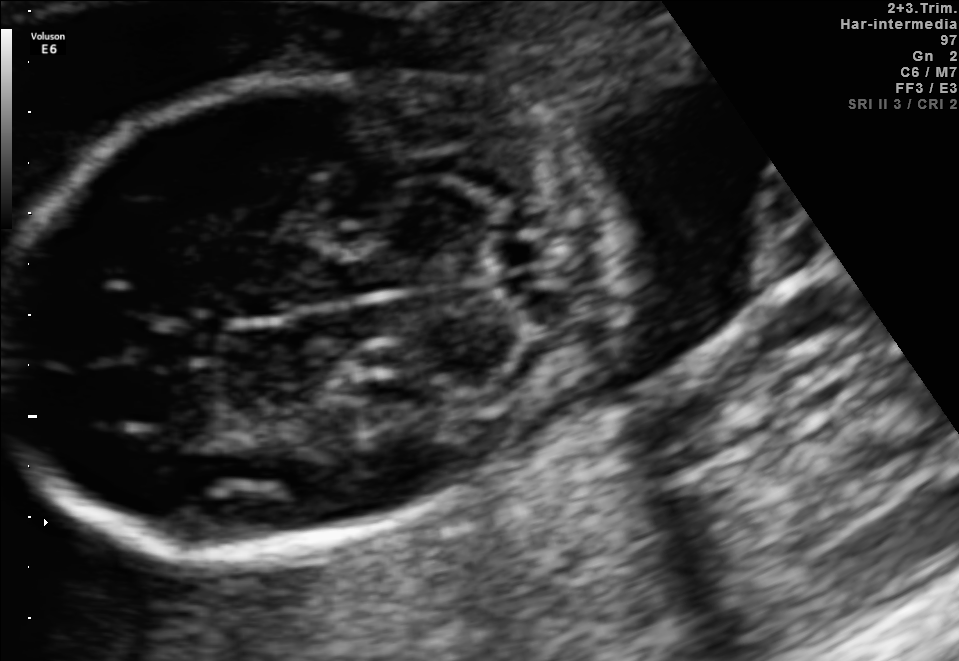
In this fetal brain, trans-cerebellum plane, give bounding boxes for the head outline, cavum septum pellucidum (CSP), and lateral ventricle (LV), where visible.

Head: [3,71,612,550]
CSP: [138,318,220,372]